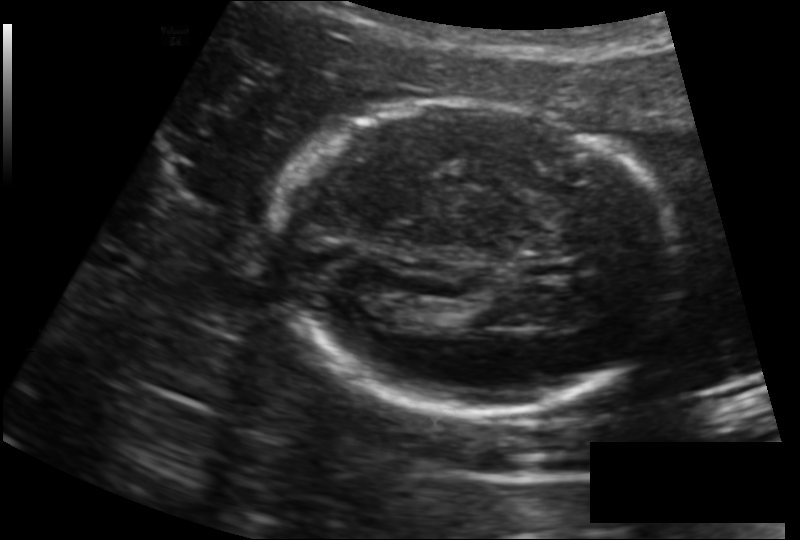
From this fetal ultrasound, estimate the head circumference (image width 125.2 mm).

Head circumference: 183.8 mm.